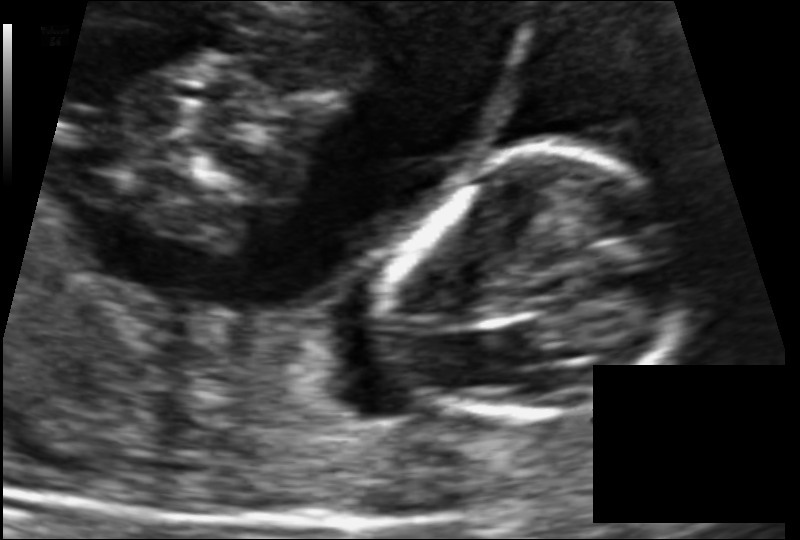
In this fetal head ultrasound, give bounding boxes for the head outline, cavum septum pellucidum (CSP), and lateral ventricle (LV), where visible. Image width: 69.1 mm.

Head: [383,154,682,437]